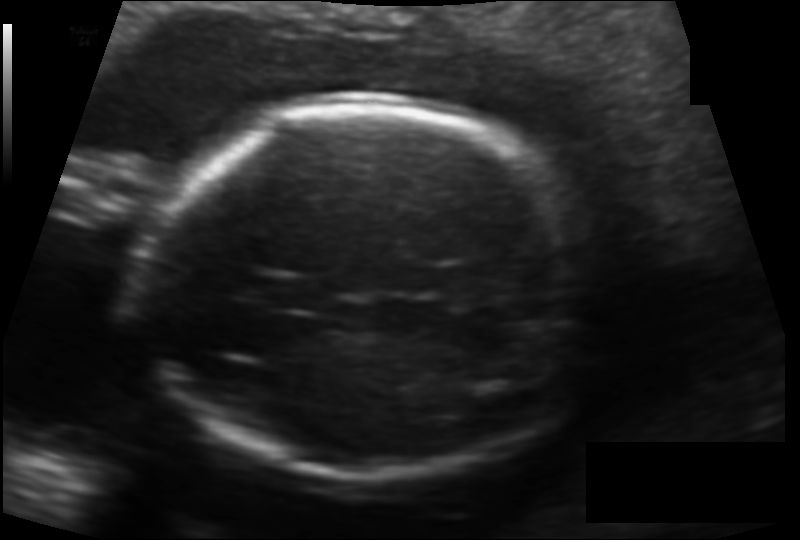
In this fetal head ultrasound, give bounding boxes for the head outline, cavum septum pellucidum (CSP), and lateral ventricle (LV), where visible. Image width: 105.8 mm.

Head: [143,101,593,483]